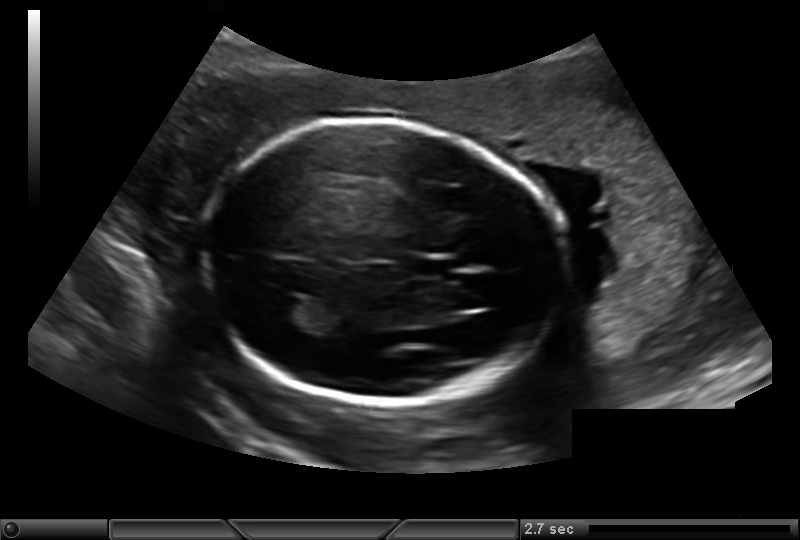
Fetal head ultrasound. Image width: 154.2 mm. Locate the fetal head.

Head: [204,120,563,402]